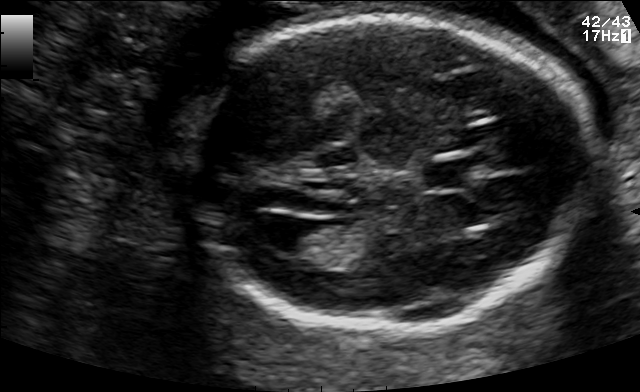
Fetal brain, trans-ventricular plane. Where is the cavum septum pellucidum?

CSP bounding box: [423,151,504,192]